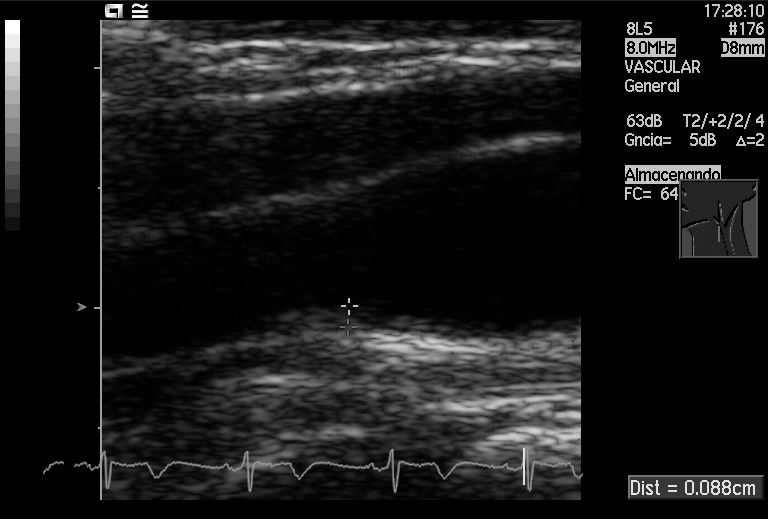
Classify this ultrasound image as one of these — fetal abdomen, fetal brain, fetal femur, fetal thorax, maternal cervix, or other. If it's fetal brain and one of the three standard brain planes (trans-thalamic, trans-cerebellum, trans-ventricular), name which.

Other